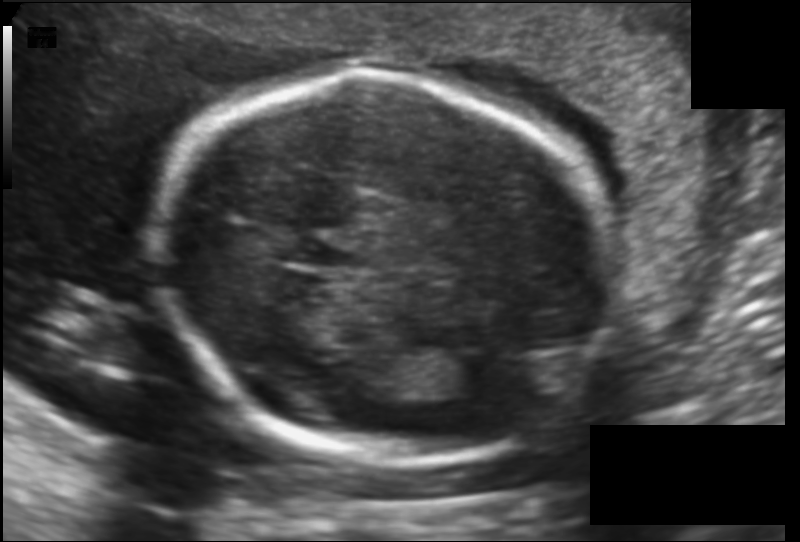
From this fetal ultrasound, estimate the head circumference (image width 103.7 mm).

Head circumference: 179.9 mm.